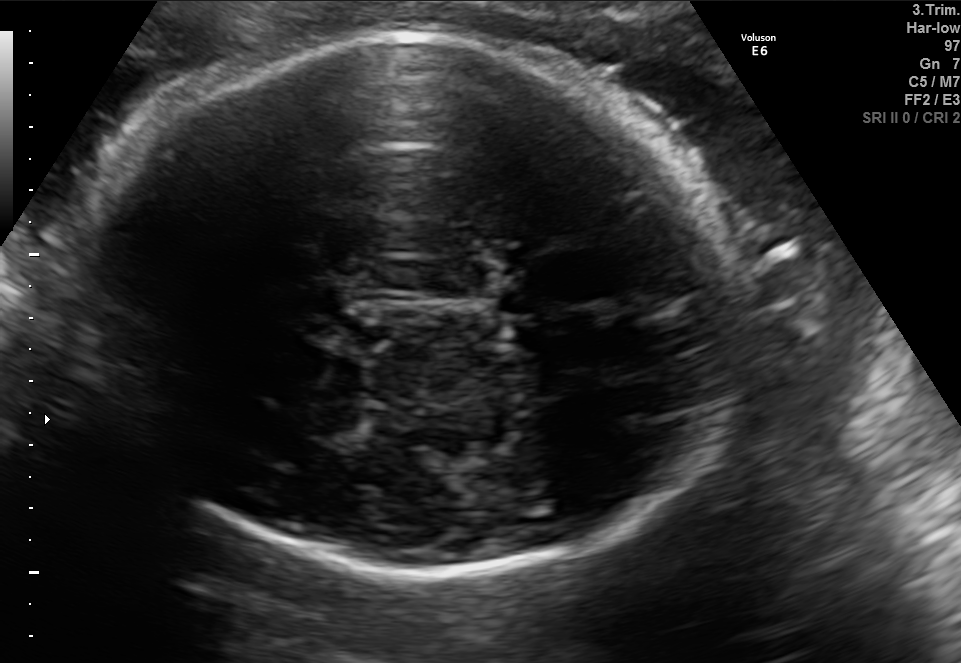
Fetal brain, trans-thalamic plane. Give [x1,y1,x2,y2] bounding boxes for each visible structure among: fetal head, CSP, LV.

Head: [80,37,735,578]